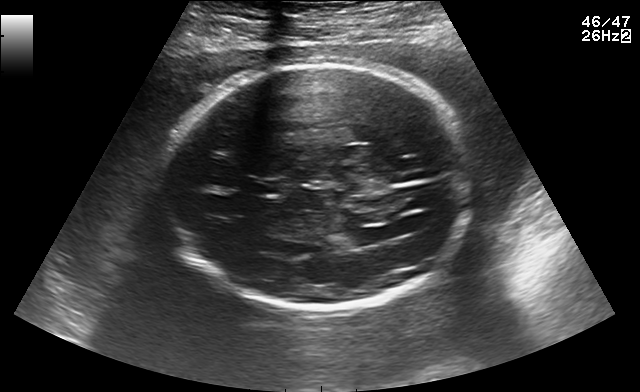
Fetal brain, trans-ventricular plane. Give [x1,y1,x2,y2] bounding boxes for each visible structure among: fetal head, CSP, LV.

Head: [160,59,476,317]
CSP: [244,177,291,198]
Lateral ventricle: [341,227,380,250]